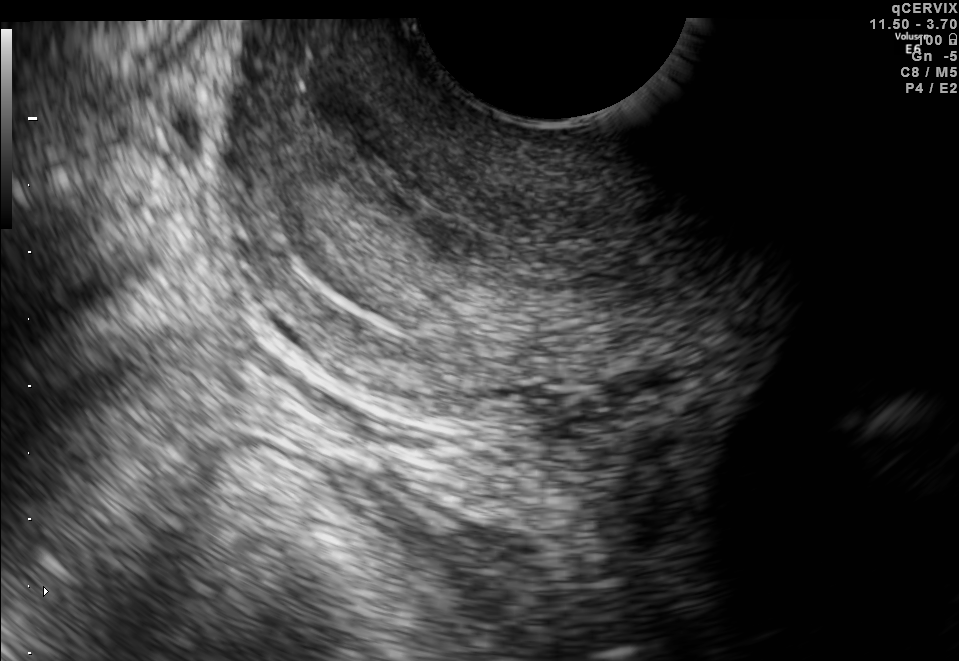
This is a 2D ultrasound frame. Does it show fetal abdomen, fetal brain, fetal femur, fetal thorax, maternal cervix, or other? If it's fetal brain and one of the three standard brain planes (trans-thalamic, trans-cerebellum, trans-ventricular), name which.

Maternal cervix